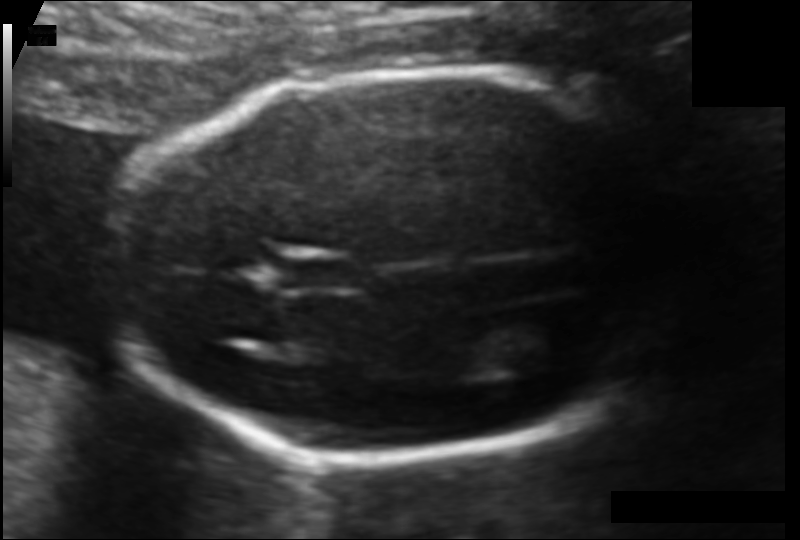
Measure the fetal head circumference shown in this ultrasound image. Image width: 82.3 mm.

Head circumference: 159.6 mm.